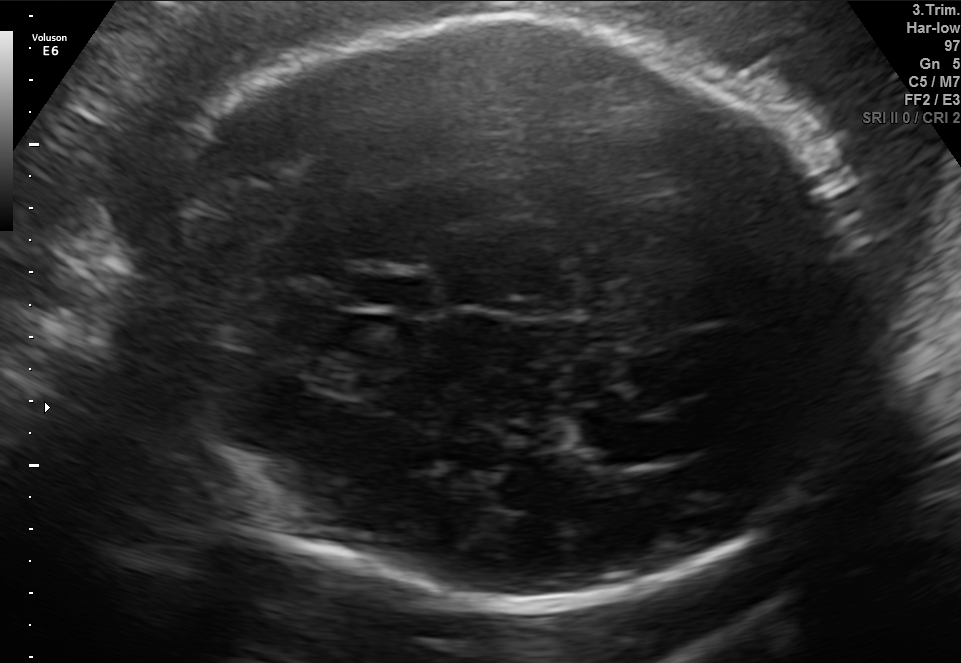
Classify this ultrasound image as one of these — fetal abdomen, fetal brain, fetal femur, fetal thorax, maternal cervix, or other. If it's fetal brain and one of the three standard brain planes (trans-thalamic, trans-cerebellum, trans-ventricular), name which.

Fetal brain (trans-thalamic plane)